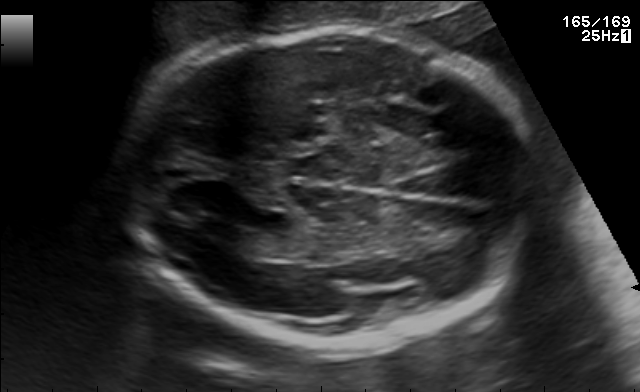
Fetal brain, trans-ventricular plane. Give [x1,y1,x2,y2] bounding boxes for each visible structure among: fetal head, CSP, LV.

Head: [118,24,550,355]